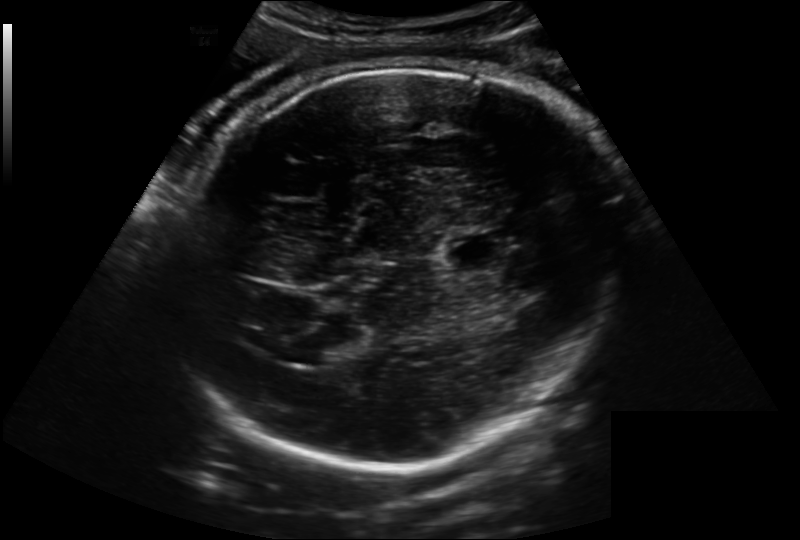
In this fetal head ultrasound, give the bounding box of the lateral ventricle. Image width: 177.3 mm.

[295,334,348,367]